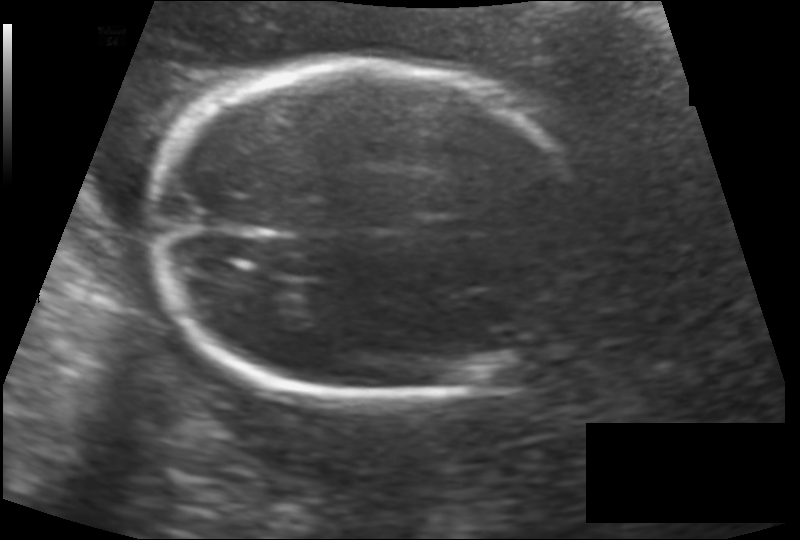
Fetal head ultrasound. Image width: 117.4 mm. Where is the fetal head?

Head bounding box: [150,63,586,400]